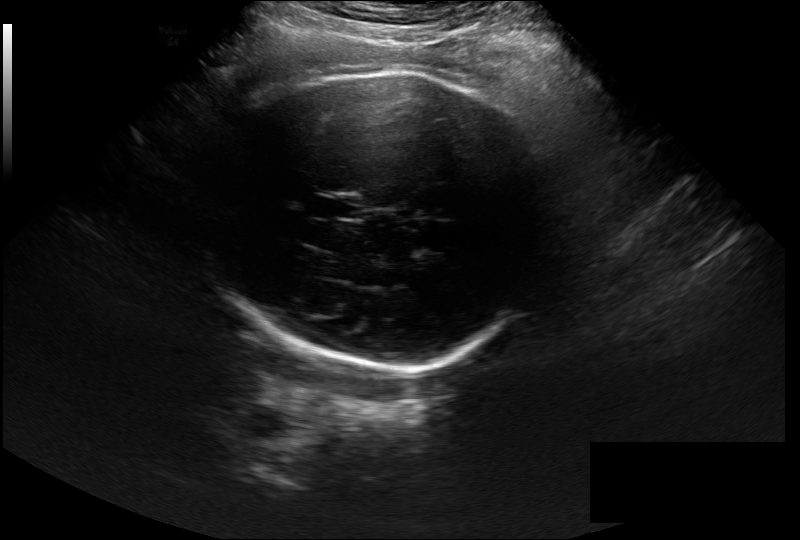
Measure the fetal head circumference shown in this ultrasound image. Image width: 237.6 mm.

Head circumference: 313.2 mm.